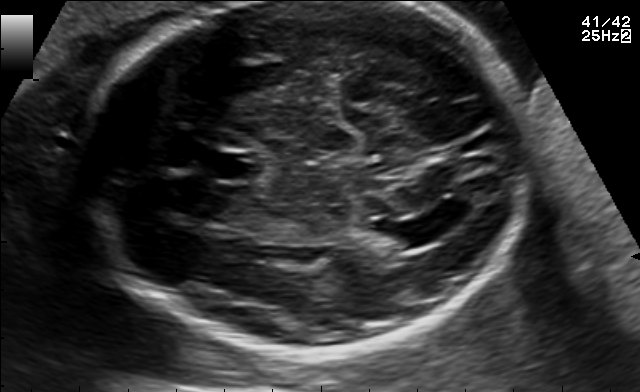
In this fetal brain, trans-ventricular plane, give bounding boxes for the cavum septum pellucidum (CSP) and lateral ventricle (LV), where visible.

CSP: [197,150,263,183]
Lateral ventricle: [377,211,445,258]